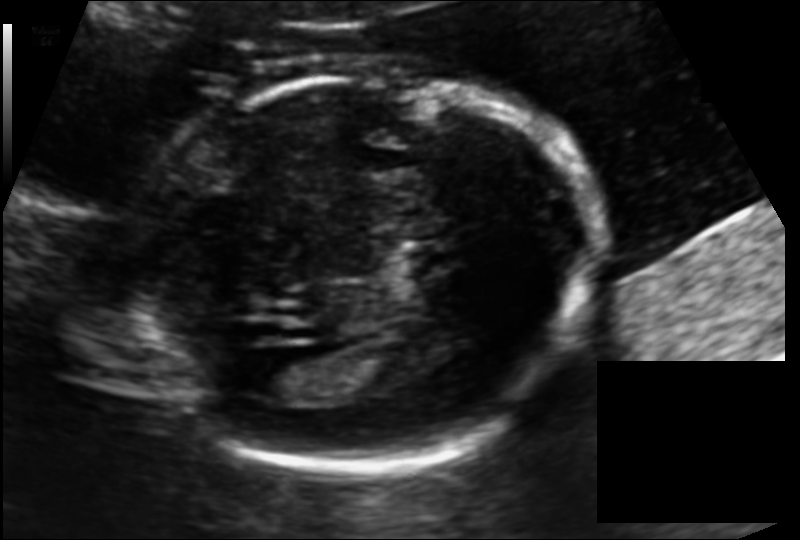
Estimate the fetal head circumference from this 2D ultrasound.

Head circumference: 173.2 mm (image width 99.9 mm).